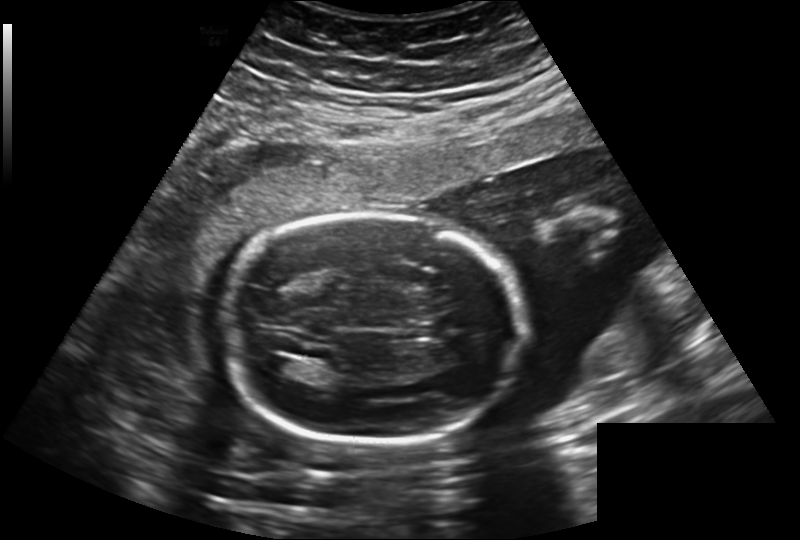
Fetal head ultrasound. Image width: 192.6 mm. Locate the fetal head and, if visible, the cavum septum pellucidum (CSP) and lateral ventricle (LV). Give bounding boxes as [x1,y1,x2,y2].

Head: [225,214,523,447]
Lateral ventricle: [263,353,296,376]